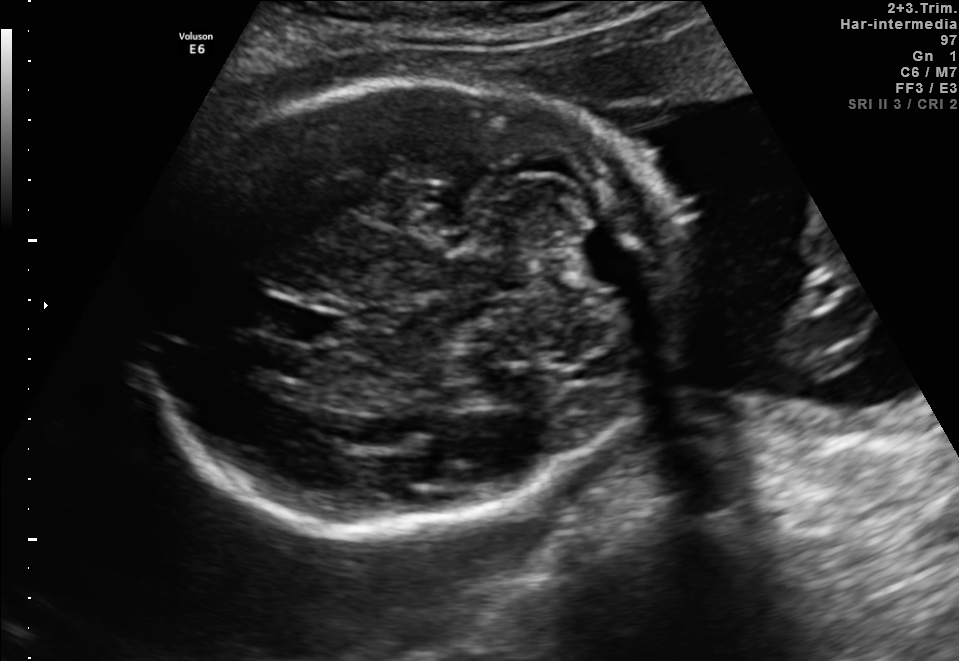
In this fetal brain, trans-cerebellum plane, give the bounding box of the fetal head.

[139,84,684,529]